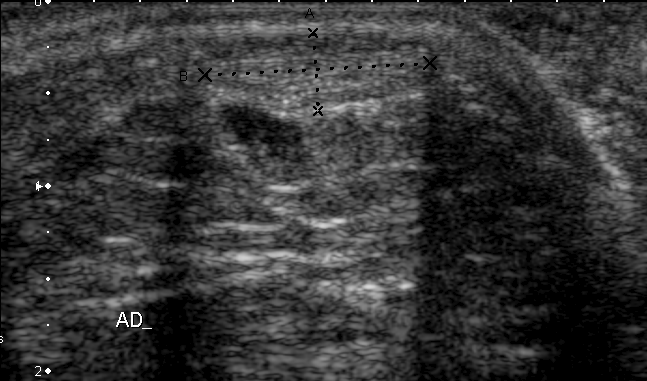
Identify the standard plane in this ultrasound image: fetal abdomen, fetal brain, fetal femur, fetal thorax, maternal cervix, or other. If it's fetal brain and one of the three standard brain planes (trans-thalamic, trans-cerebellum, trans-ventricular), name which.

Other